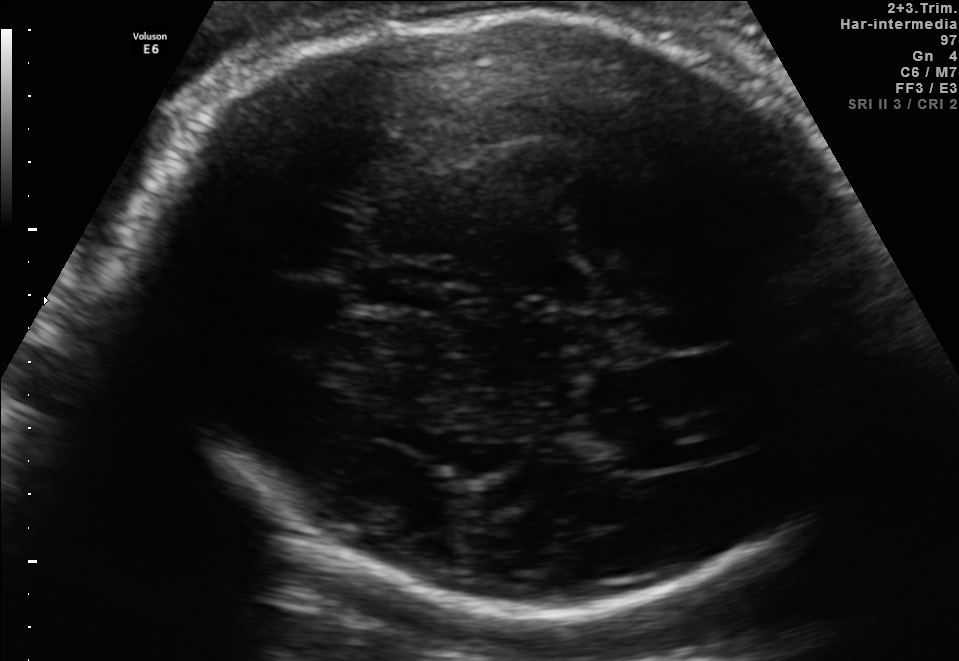
Fetal brain, trans-thalamic plane. Give [x1,y1,x2,y2] bounding boxes for each visible structure among: fetal head, CSP, LV.

Head: [137,10,862,615]
CSP: [352,264,443,308]
Lateral ventricle: [593,421,711,476]